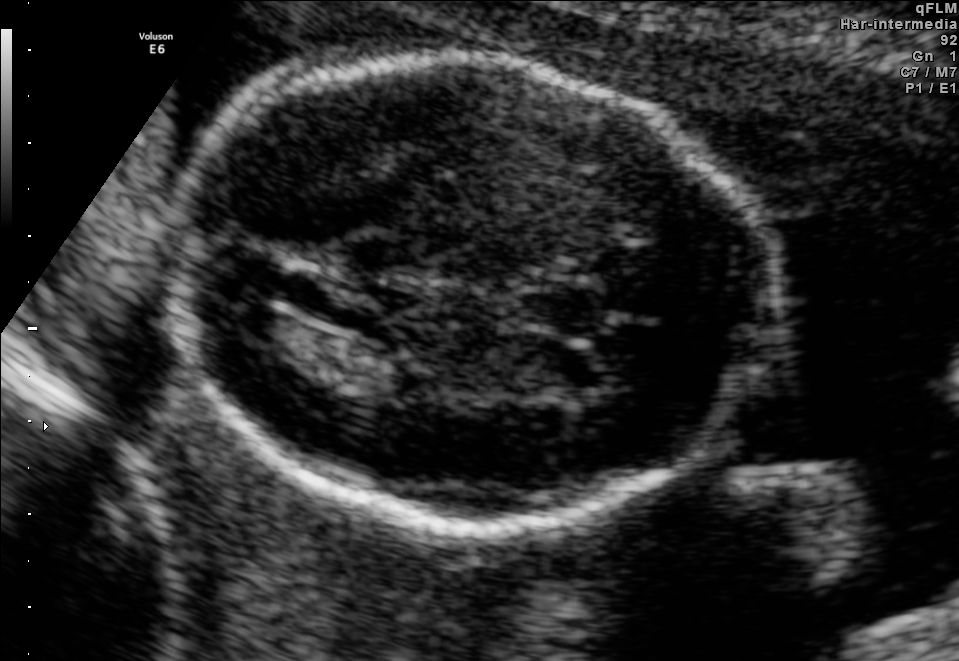
Fetal brain, trans-thalamic plane. Where is the lateral ventricle?

Lateral ventricle bounding box: [214,285,301,355]